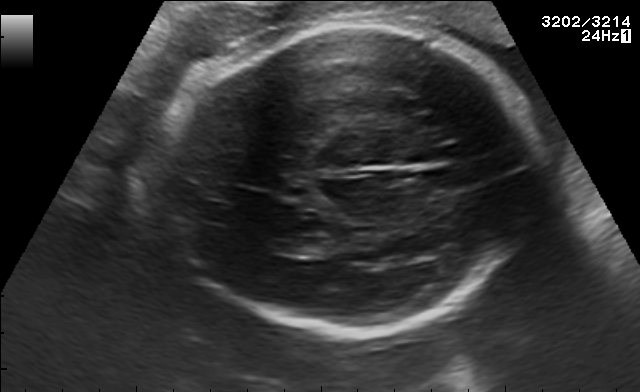
In this fetal brain, trans-thalamic plane, give the bounding box of the lateral ventricle.

[277,236,331,256]